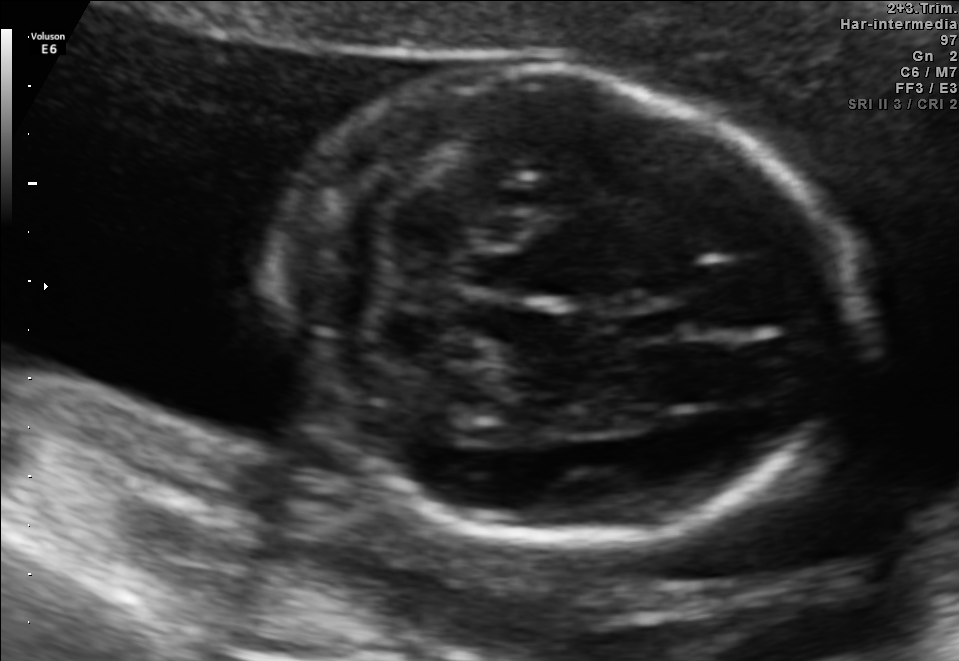
In this fetal brain, trans-cerebellum plane, give the bounding box of the cavum septum pellucidum.

[621,299,693,345]